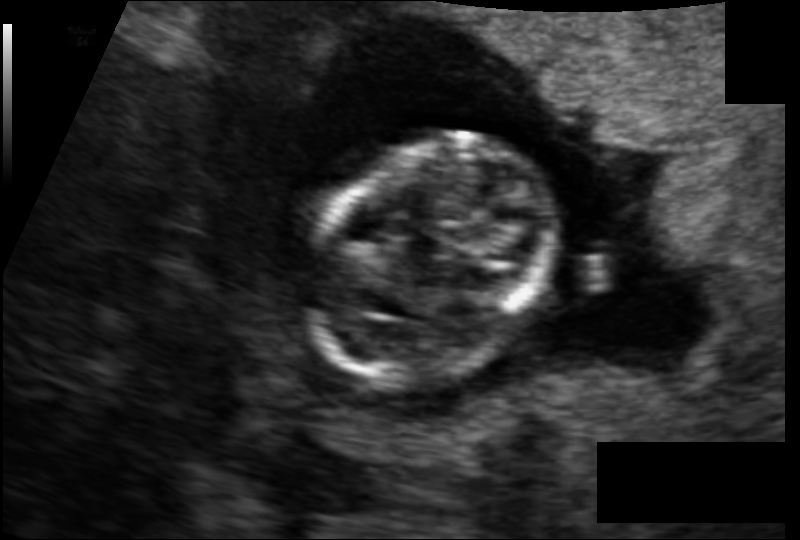
Fetal head ultrasound. Image width: 77.6 mm. Locate the fetal head and, if visible, the cavum septum pellucidum (CSP) and lateral ventricle (LV). Give bounding boxes as [x1,y1,x2,y2].

Head: [291,134,557,378]